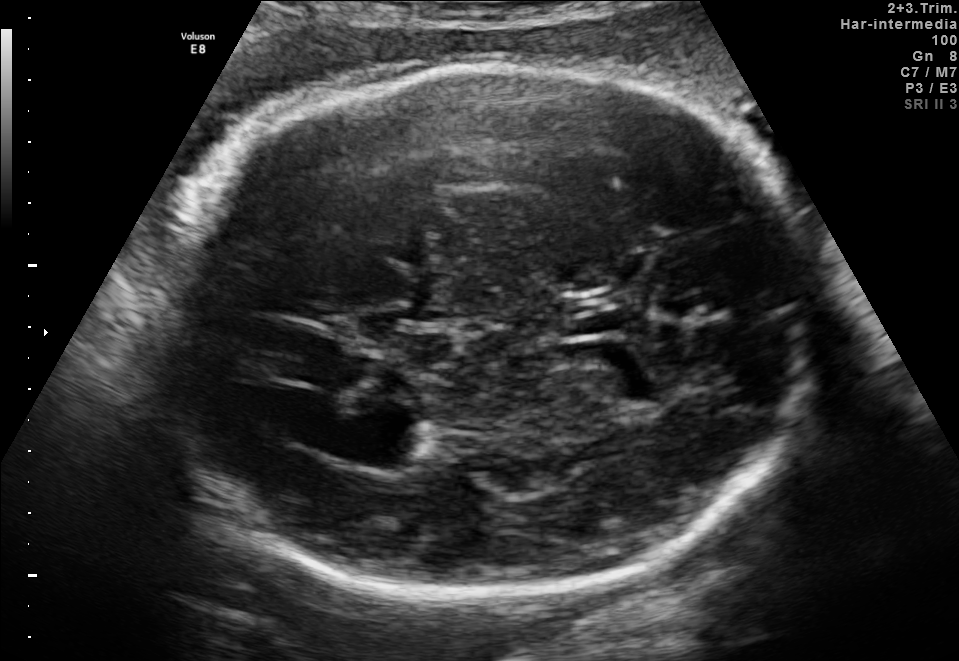
Fetal brain, trans-thalamic plane. Where is the lateral ventricle?

Lateral ventricle bounding box: [361,417,434,466]